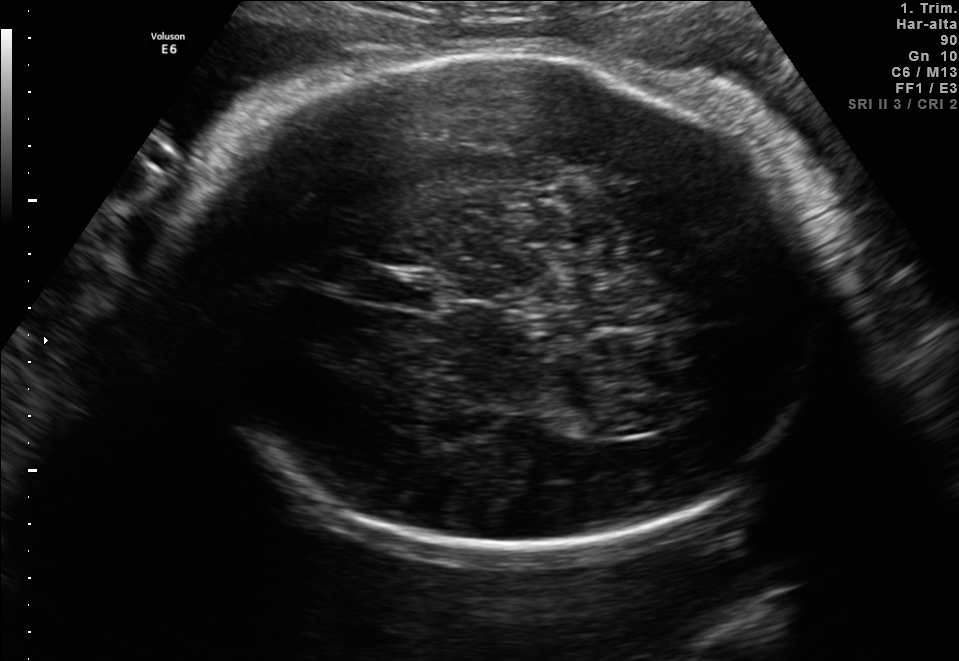
Fetal brain, trans-thalamic plane. Locate the cavum septum pellucidum.

CSP: [360,265,438,311]